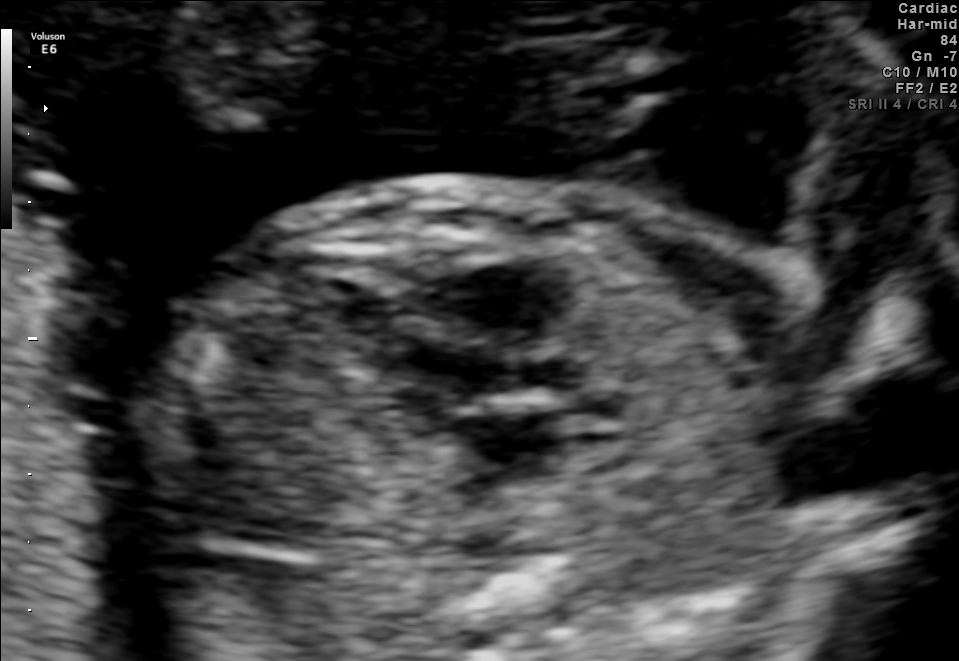
Identify the standard plane in this ultrasound image: fetal abdomen, fetal brain, fetal femur, fetal thorax, maternal cervix, or other. If it's fetal brain and one of the three standard brain planes (trans-thalamic, trans-cerebellum, trans-ventricular), name which.

Other